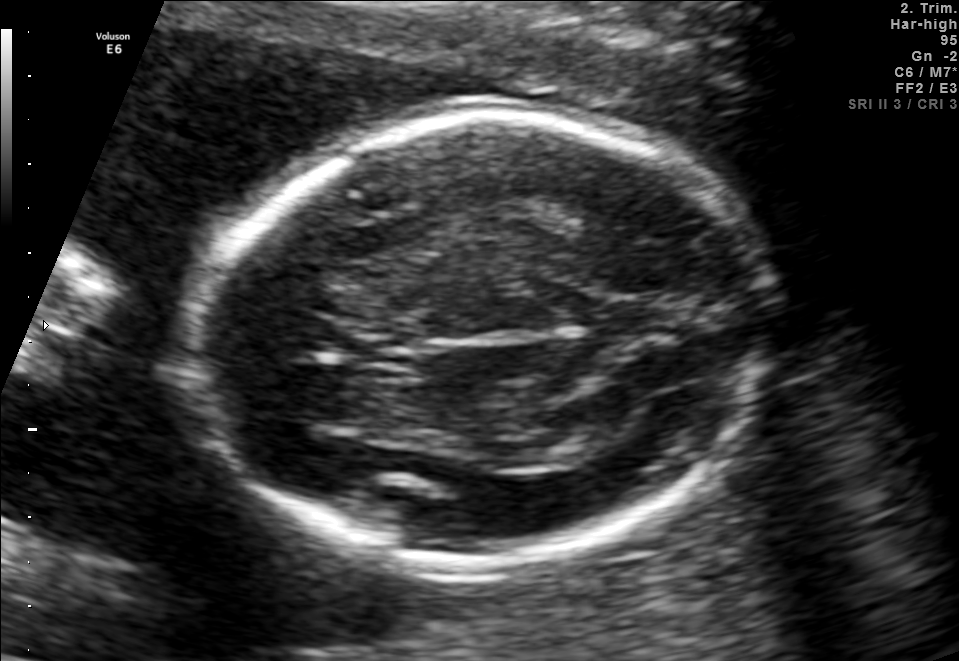
In this fetal brain, trans-thalamic plane, give bounding boxes for the head outline, cavum septum pellucidum (CSP), and lateral ventricle (LV), where visible.

Head: [187,114,770,567]